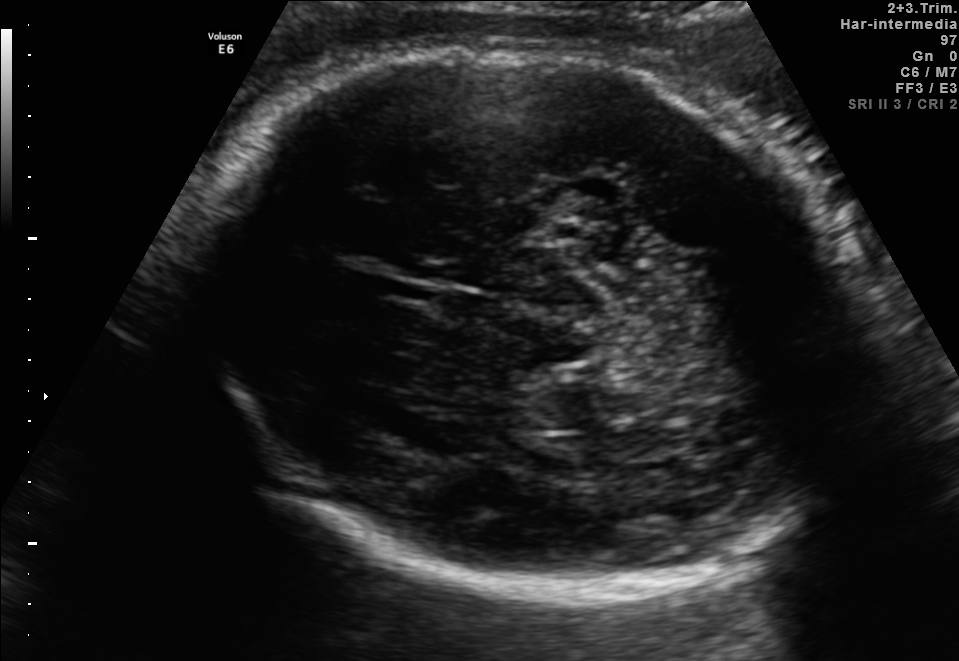
Fetal brain, trans-thalamic plane. Locate the fetal head and, if visible, the cavum septum pellucidum (CSP) and lateral ventricle (LV). Give bounding boxes as [x1,y1,x2,y2].

Head: [192,46,863,599]